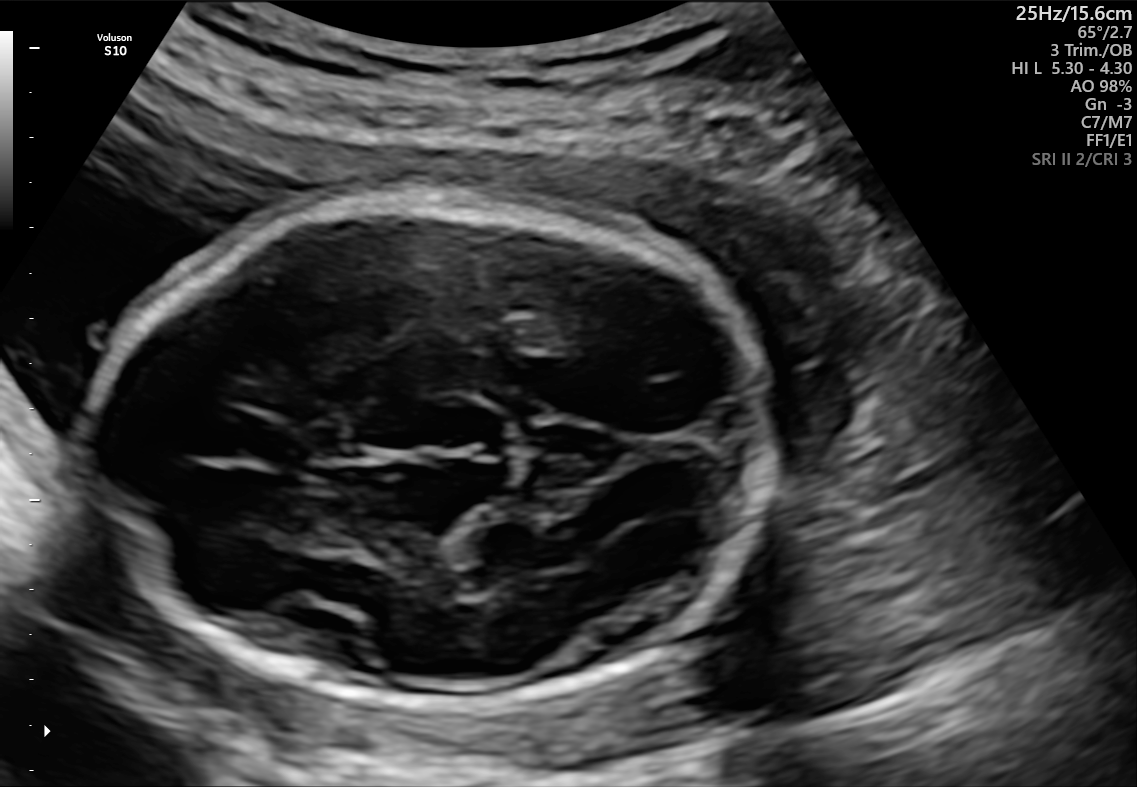
Fetal brain, trans-thalamic plane. Where is the fetal head?

Head bounding box: [88,193,772,704]